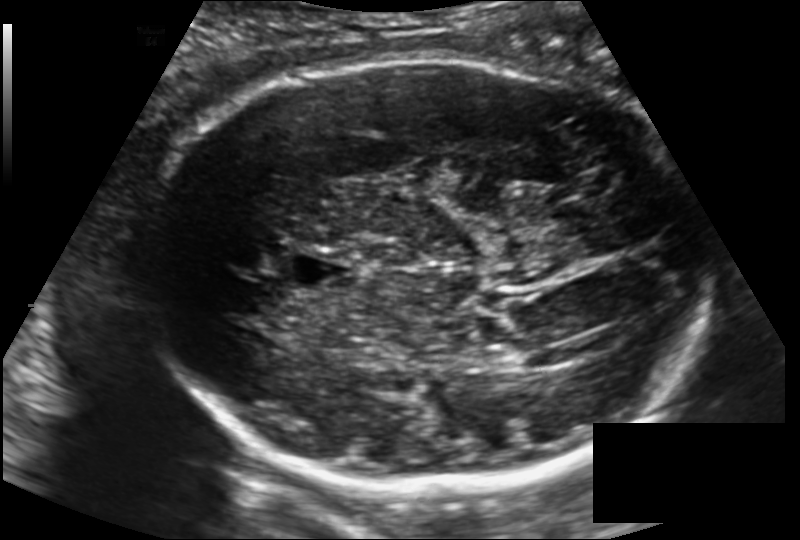
In this fetal head ultrasound, give the bounding box of the fetal head. Image width: 136.5 mm.

[137,59,710,486]